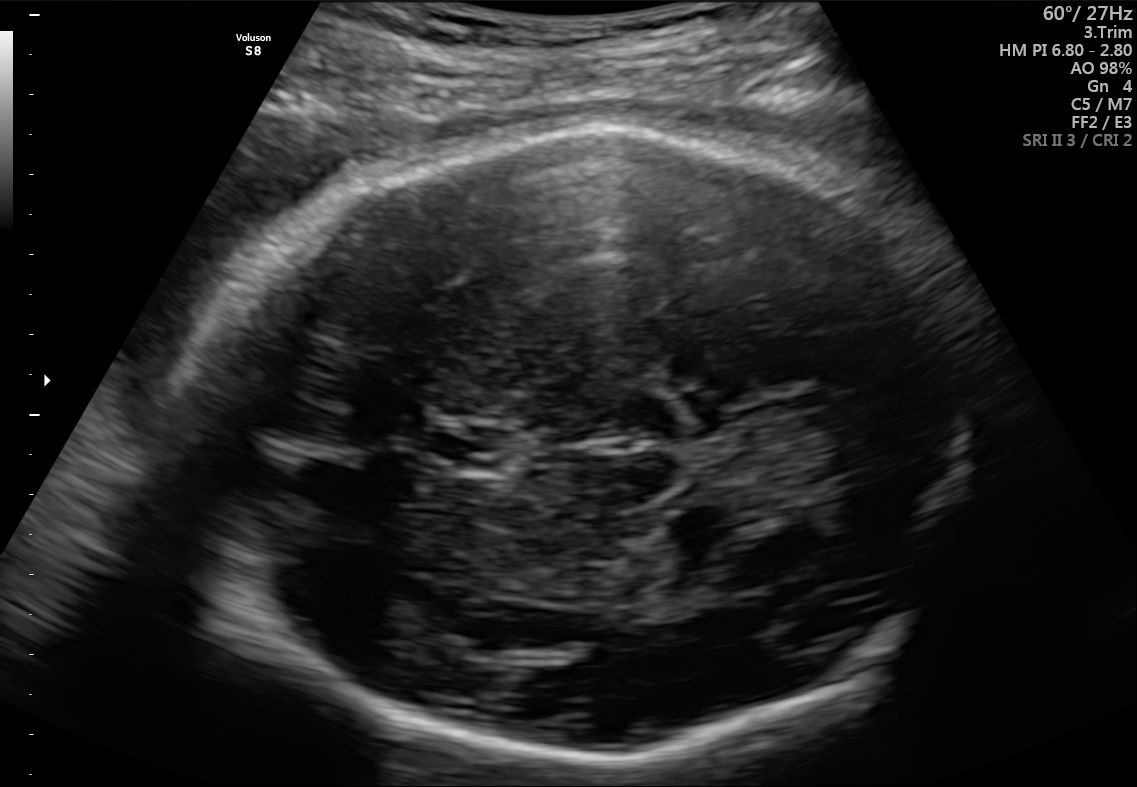
Which standard ultrasound plane is shown: fetal abdomen, fetal brain, fetal femur, fetal thorax, maternal cervix, or other? If it's fetal brain and one of the three standard brain planes (trans-thalamic, trans-cerebellum, trans-ventricular), name which.

Fetal brain (trans-thalamic plane)